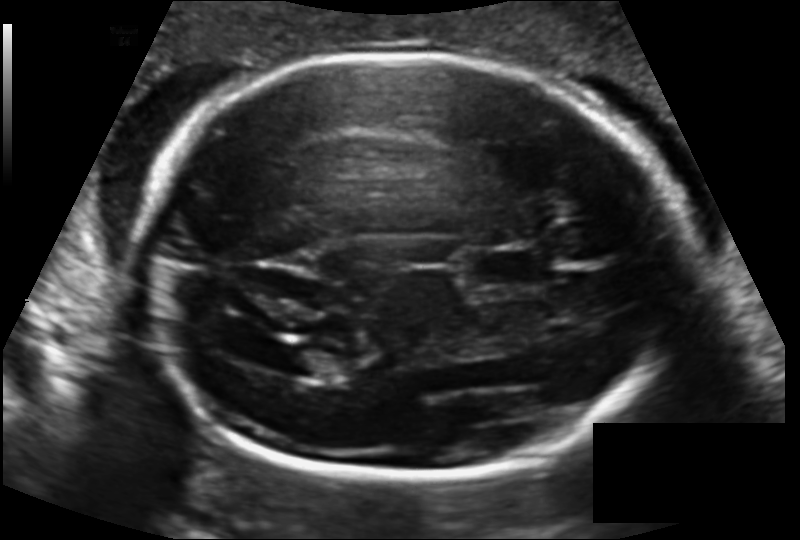
Estimate the fetal head circumference from this 2D ultrasound.

Head circumference: 219.8 mm (image width 112.0 mm).